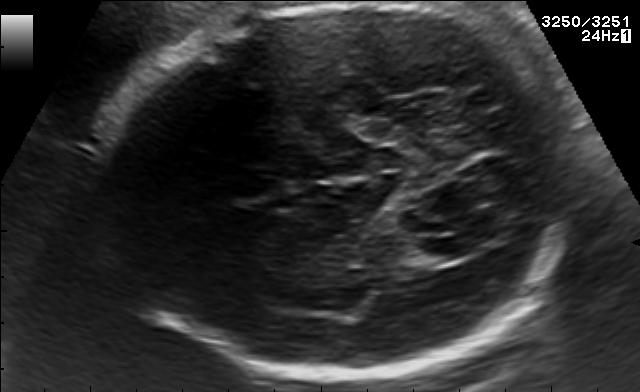
Identify the standard plane in this ultrasound image: fetal abdomen, fetal brain, fetal femur, fetal thorax, maternal cervix, or other. If it's fetal brain and one of the three standard brain planes (trans-thalamic, trans-cerebellum, trans-ventricular), name which.

Fetal brain (trans-thalamic plane)